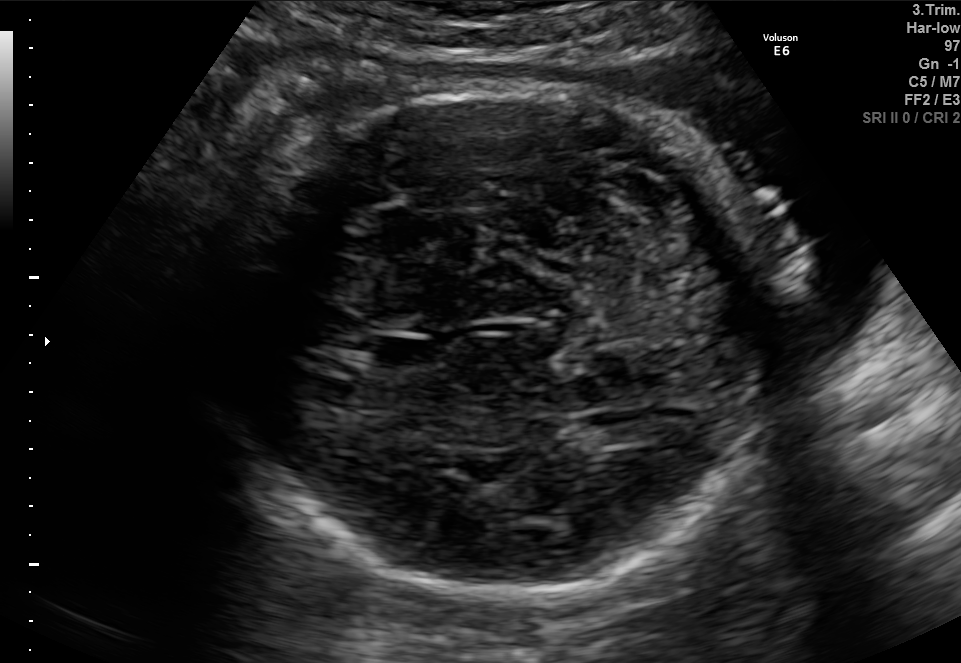
Fetal brain, trans-cerebellum plane. Locate the cavum septum pellucidum.

CSP: [373,333,438,371]